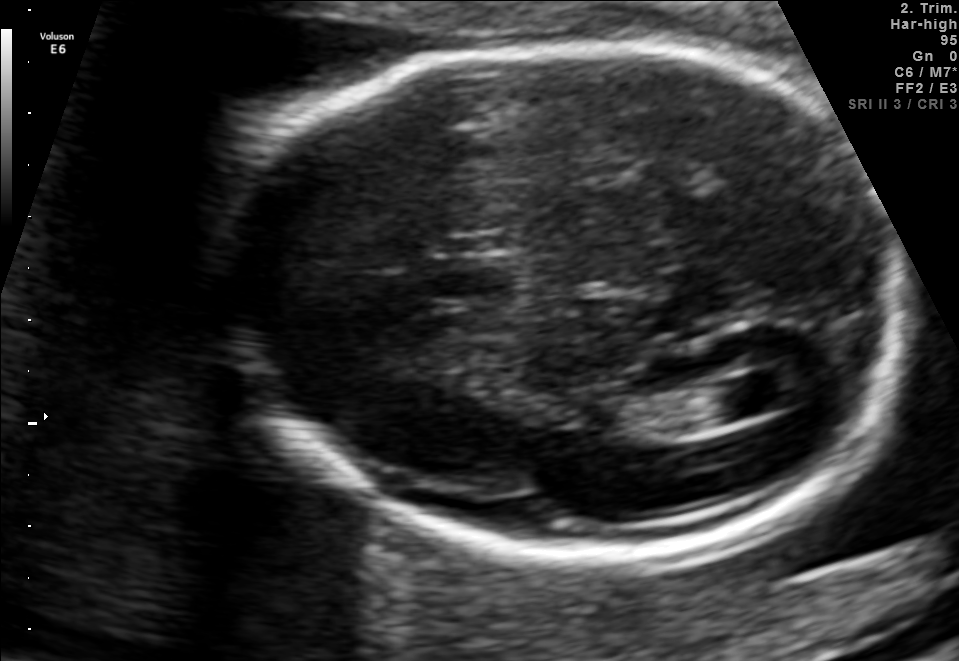
In this fetal brain, trans-ventricular plane, give the bounding box of the lateral ventricle.

[701,361,806,430]